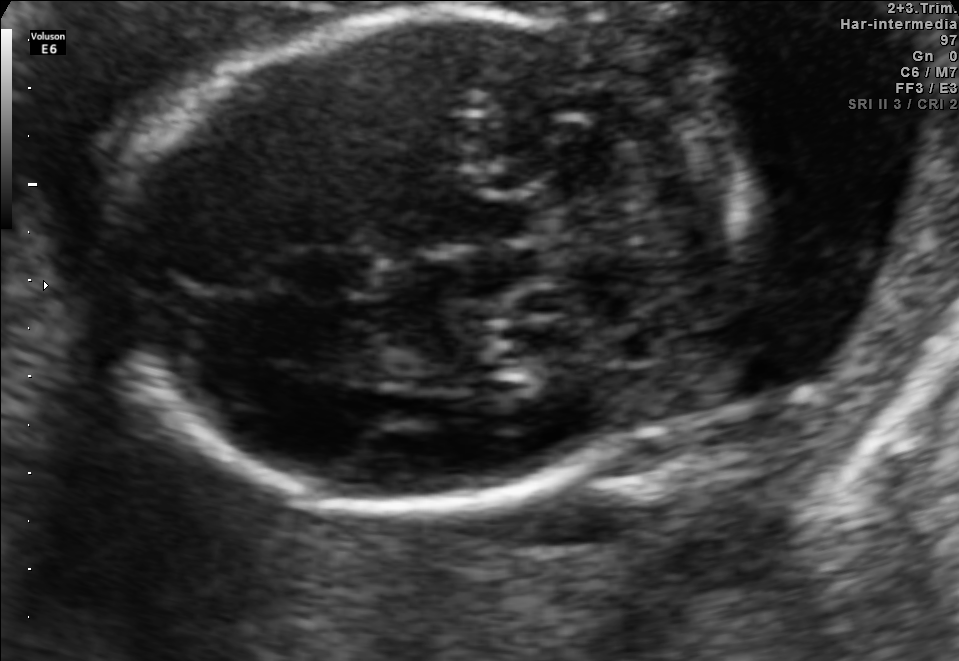
Identify the standard plane in this ultrasound image: fetal abdomen, fetal brain, fetal femur, fetal thorax, maternal cervix, or other. If it's fetal brain and one of the three standard brain planes (trans-thalamic, trans-cerebellum, trans-ventricular), name which.

Fetal brain (trans-cerebellum plane)